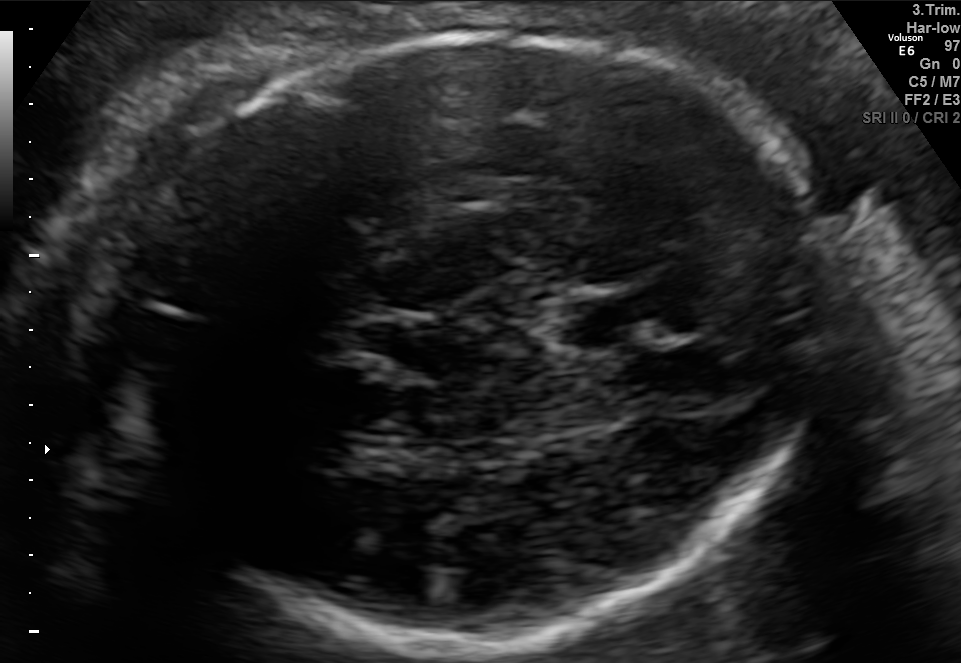
Fetal brain, trans-thalamic plane. Where is the fetal head?

Head bounding box: [92,36,829,653]